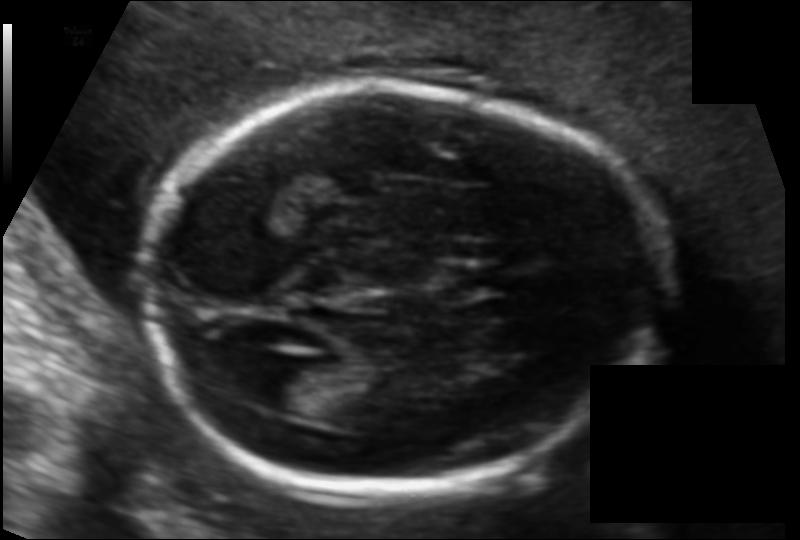
Fetal head ultrasound. Image width: 88.8 mm. Locate the lateral ventricle.

Lateral ventricle: [238,355,329,421]